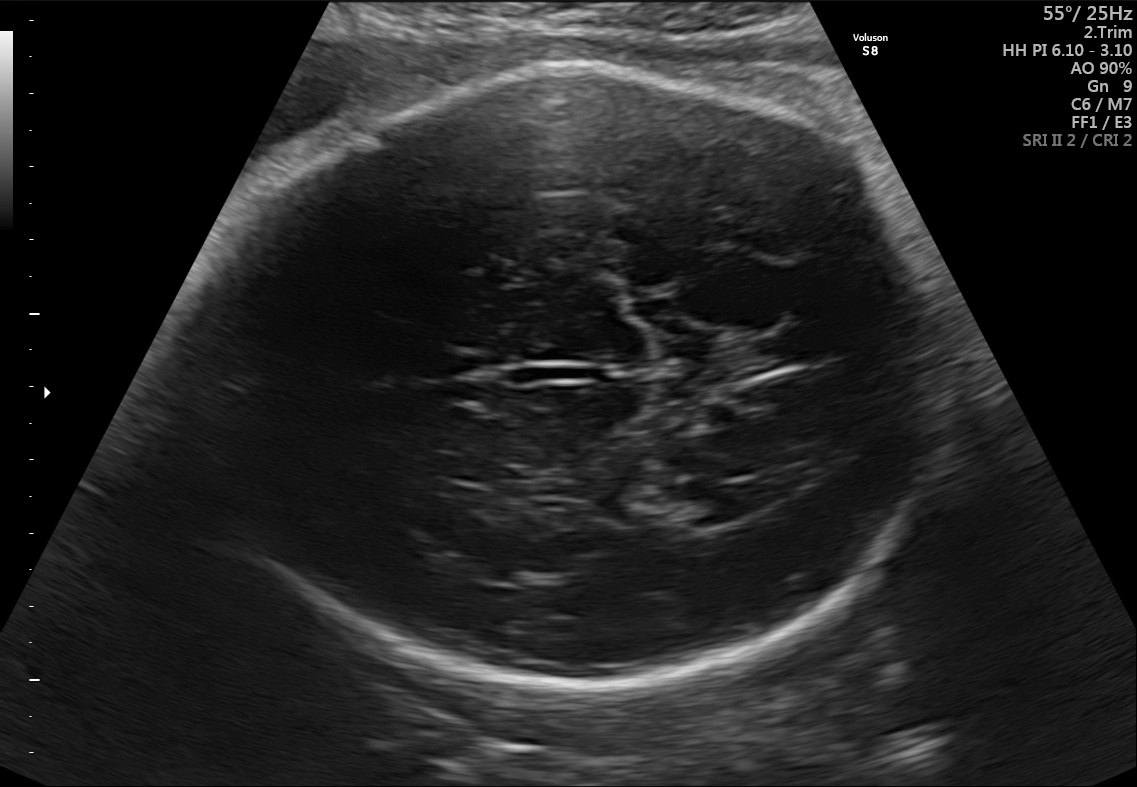
In this fetal brain, trans-ventricular plane, give bounding boxes for the head outline, cavum septum pellucidum (CSP), and lateral ventricle (LV), where visible.

Head: [186,65,953,691]